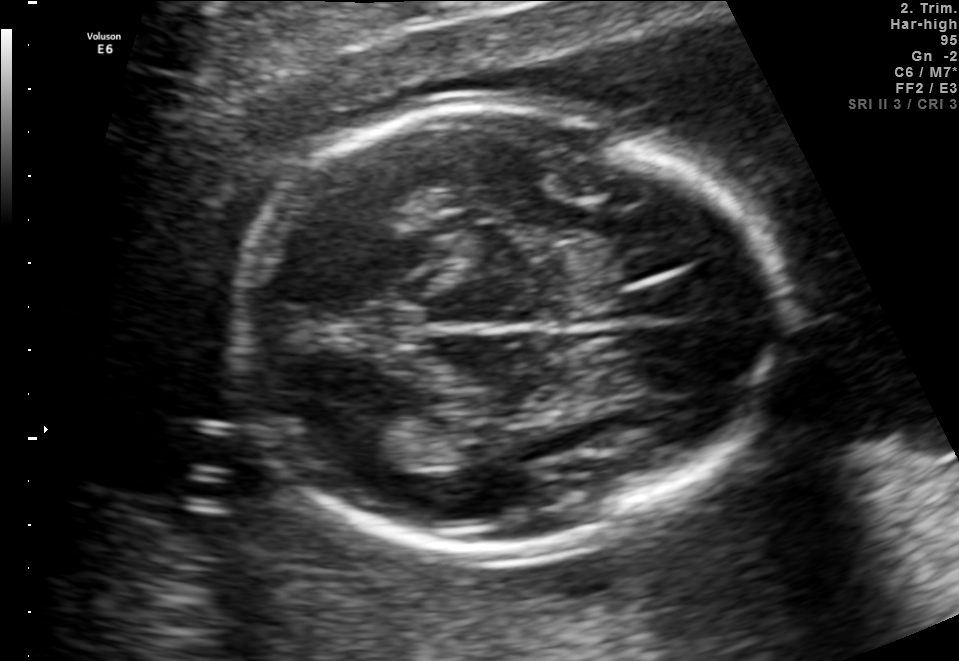
In this fetal brain, trans-thalamic plane, give bounding boxes for the head outline, cavum septum pellucidum (CSP), and lateral ventricle (LV), where visible.

Head: [231,110,786,549]
Lateral ventricle: [334,417,422,471]